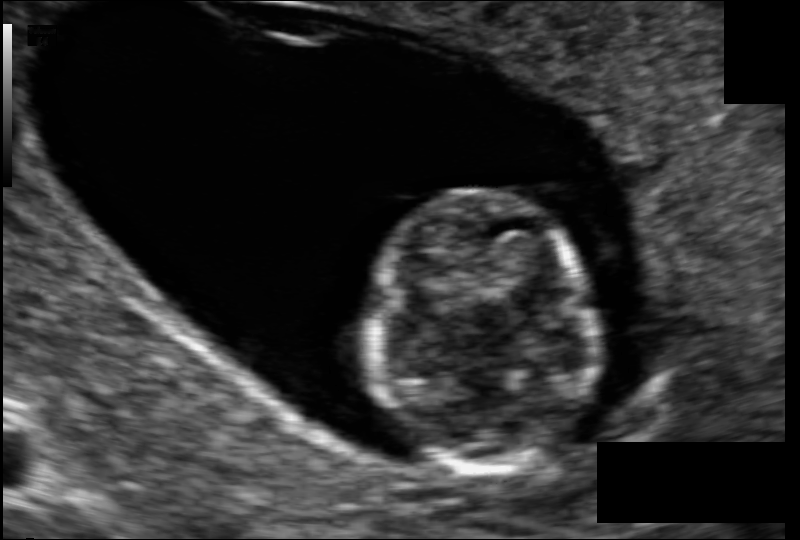
Estimate the fetal head circumference from this 2D ultrasound. Image width: 73.7 mm.

Head circumference: 76.0 mm.